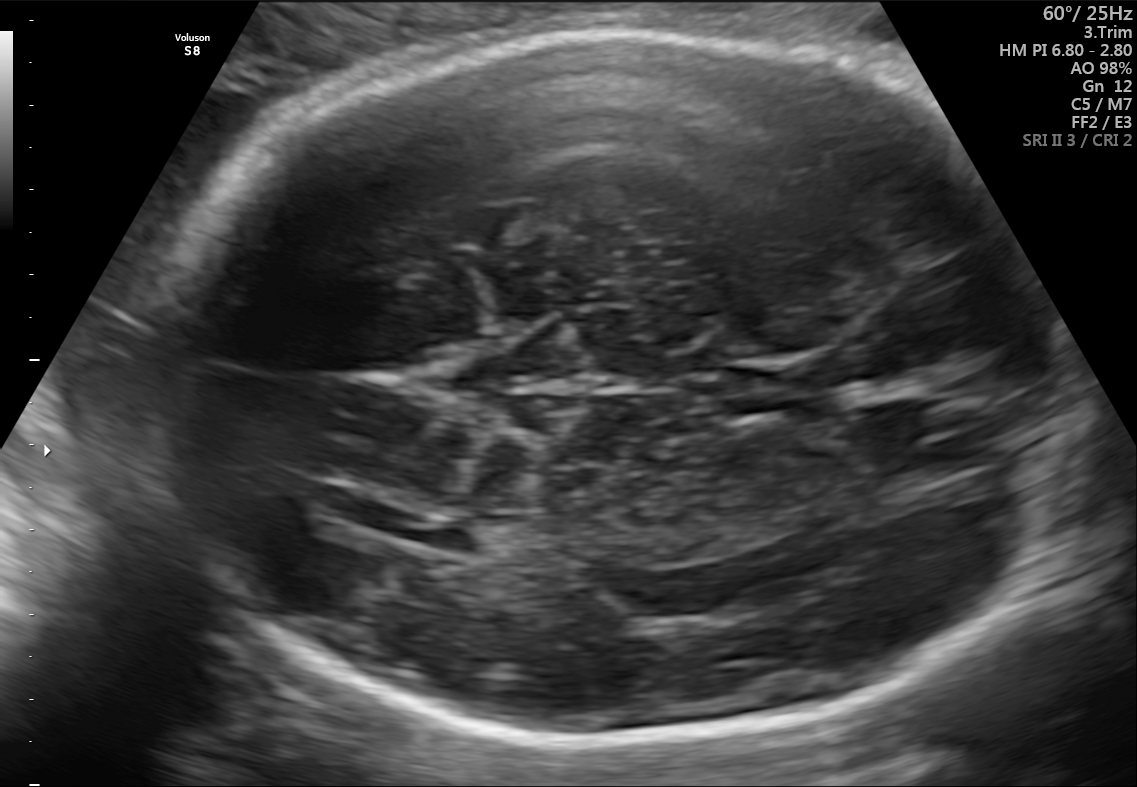
Fetal brain, trans-ventricular plane. Where is the cavum septum pellucidum?

CSP bounding box: [731,369,805,416]